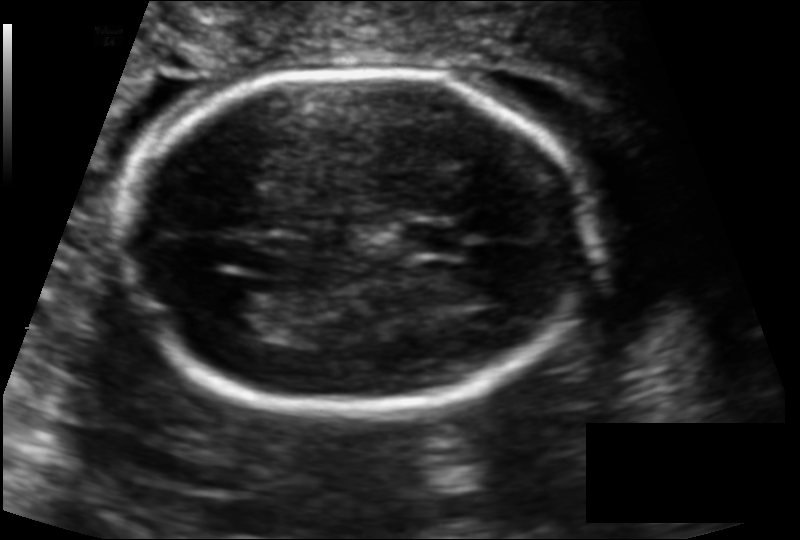
Fetal head ultrasound. Image width: 97.4 mm. Where is the lateral ventricle?

Lateral ventricle bounding box: [213,281,292,341]